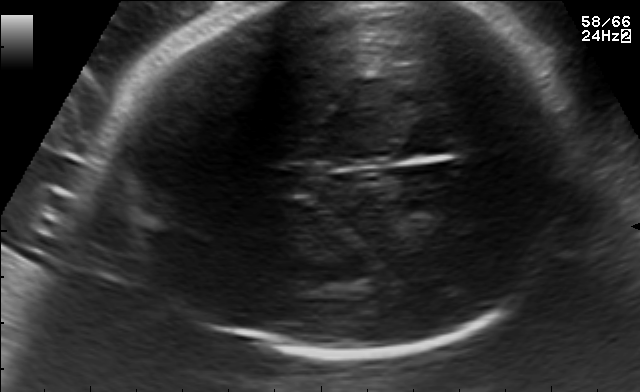
Fetal brain, trans-thalamic plane. Locate the fetal head.

Head: [95,3,583,358]